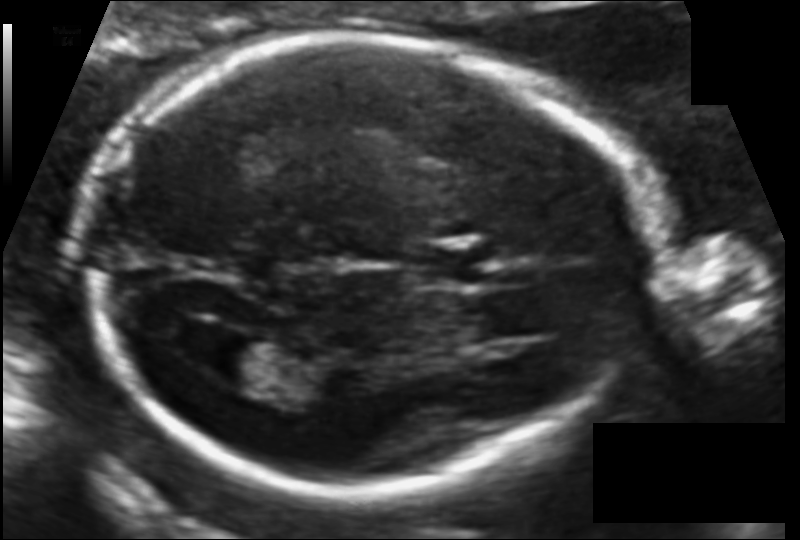
Fetal head ultrasound. Image width: 87.0 mm. Locate the fetal head.

Head: [87,37,643,493]